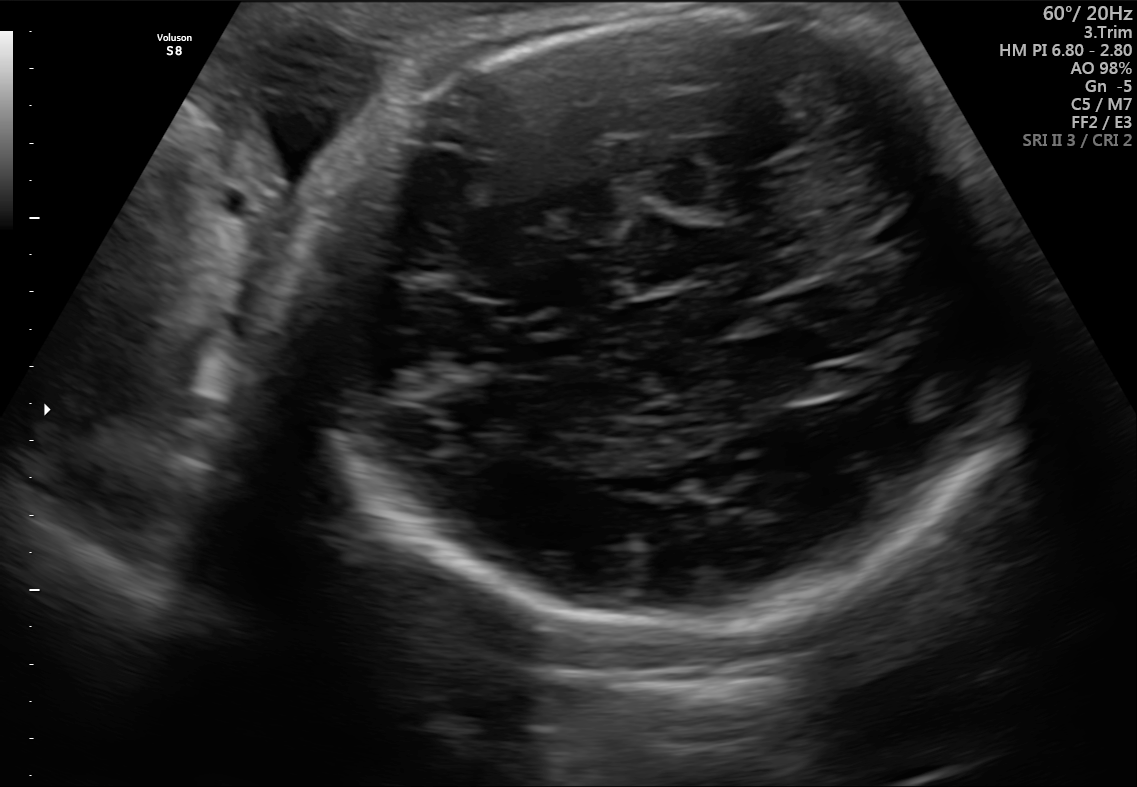
Classify this ultrasound image as one of these — fetal abdomen, fetal brain, fetal femur, fetal thorax, maternal cervix, or other. If it's fetal brain and one of the three standard brain planes (trans-thalamic, trans-cerebellum, trans-ventricular), name which.

Fetal brain (trans-cerebellum plane)